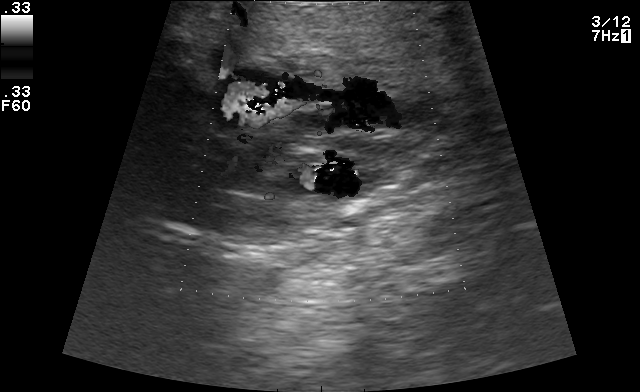
Classify this ultrasound image as one of these — fetal abdomen, fetal brain, fetal femur, fetal thorax, maternal cervix, or other. If it's fetal brain and one of the three standard brain planes (trans-thalamic, trans-cerebellum, trans-ventricular), name which.

Other